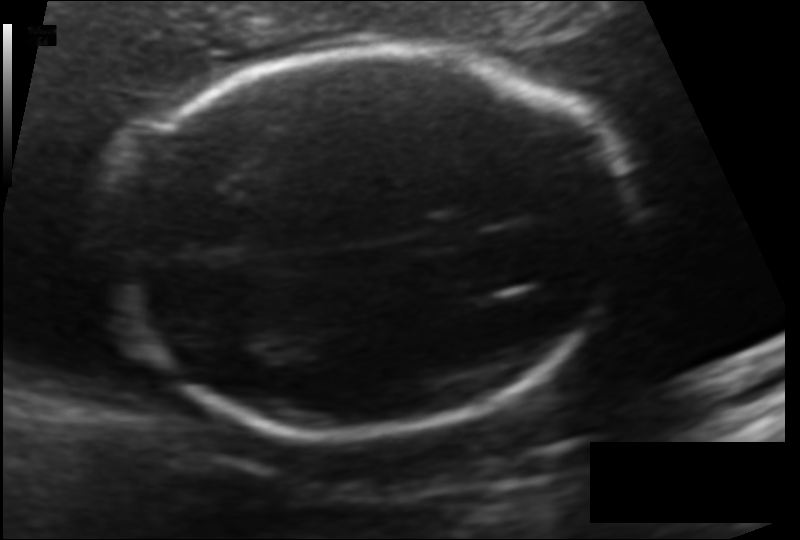
Fetal head ultrasound. Image width: 97.8 mm. Give [x1,y1,x2,y2] bounding boxes for each visible structure among: fetal head, CSP, LV.

Head: [109,47,631,431]